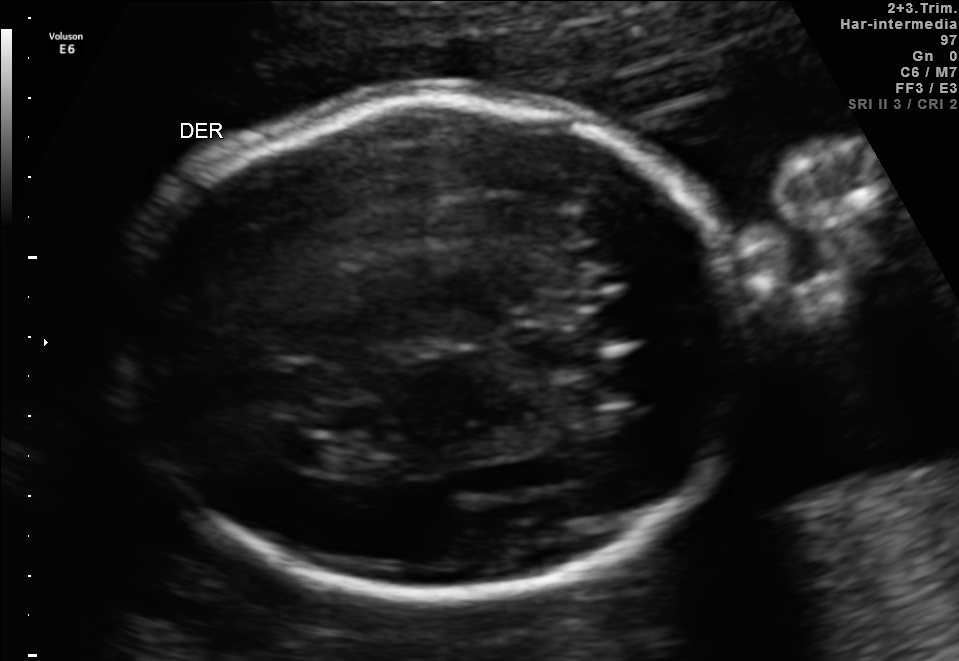
Fetal brain, trans-ventricular plane. Locate the fetal head and, if visible, the cavum septum pellucidum (CSP) and lateral ventricle (LV). Give bounding boxes as [x1,y1,x2,y2].

Head: [105,86,770,603]